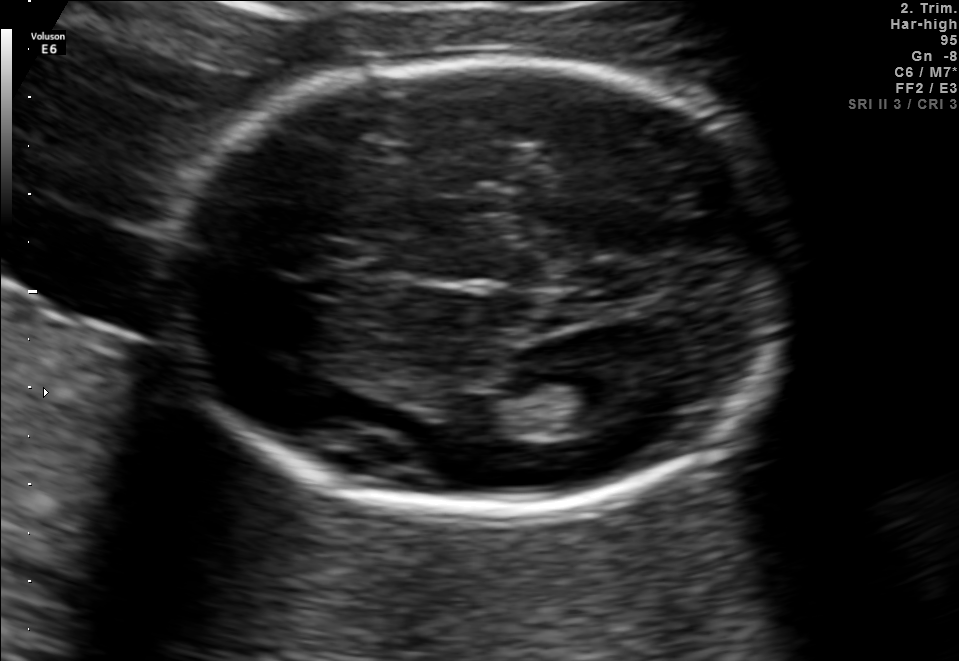
Fetal brain, trans-thalamic plane. Locate the fetal head.

Head: [161,58,792,513]